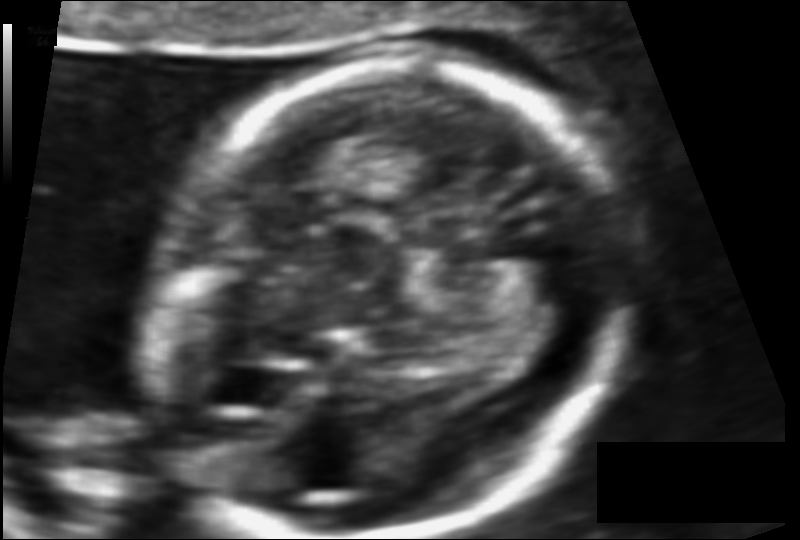
Estimate the fetal head circumference from this 2D ultrasound. Image width: 66.0 mm.

Head circumference: 130.5 mm.